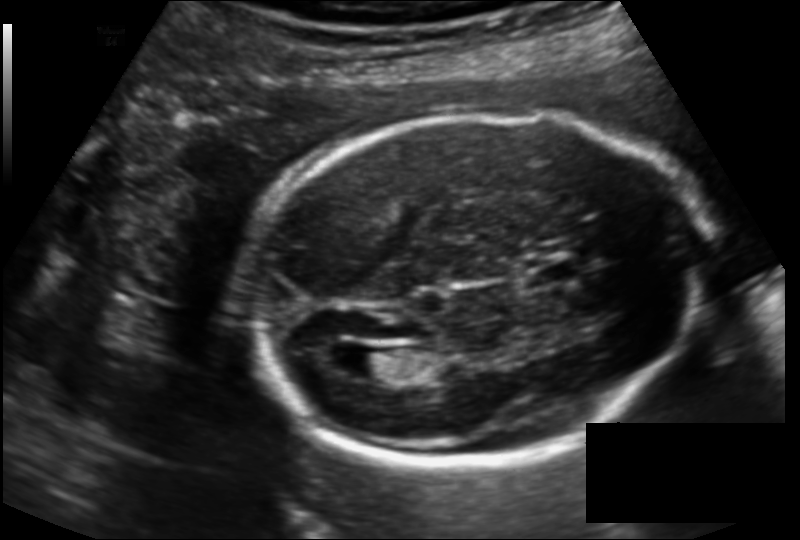
Fetal head ultrasound. Image width: 114.4 mm. Give [x1,y1,x2,y2] bounding boxes for each visible structure among: fetal head, CSP, LV.

Head: [242,110,708,464]
CSP: [522,257,578,291]
Lateral ventricle: [344,345,400,380]